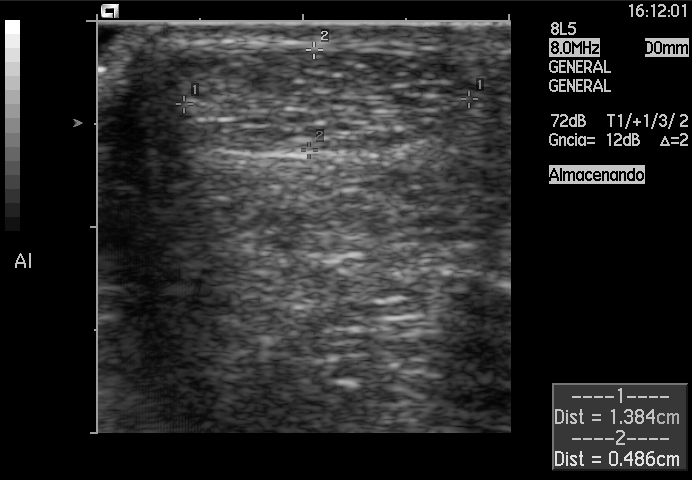
This is a 2D ultrasound frame. Does it show fetal abdomen, fetal brain, fetal femur, fetal thorax, maternal cervix, or other? If it's fetal brain and one of the three standard brain planes (trans-thalamic, trans-cerebellum, trans-ventricular), name which.

Other